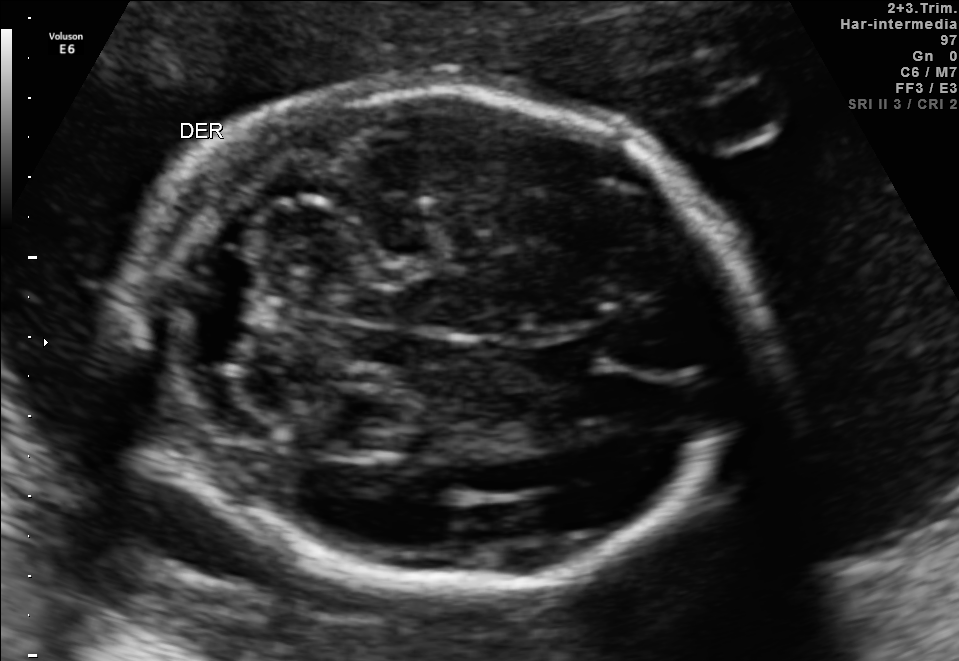
Fetal brain, trans-cerebellum plane. Locate the cavum septum pellucidum.

CSP: [517,327,616,391]